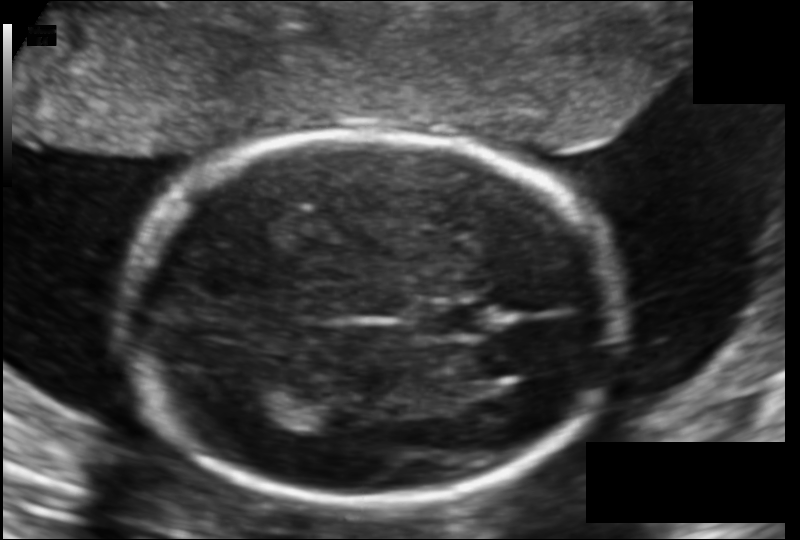
Estimate the fetal head circumference from this 2D ultrasound.

Head circumference: 174.4 mm (image width 98.4 mm).